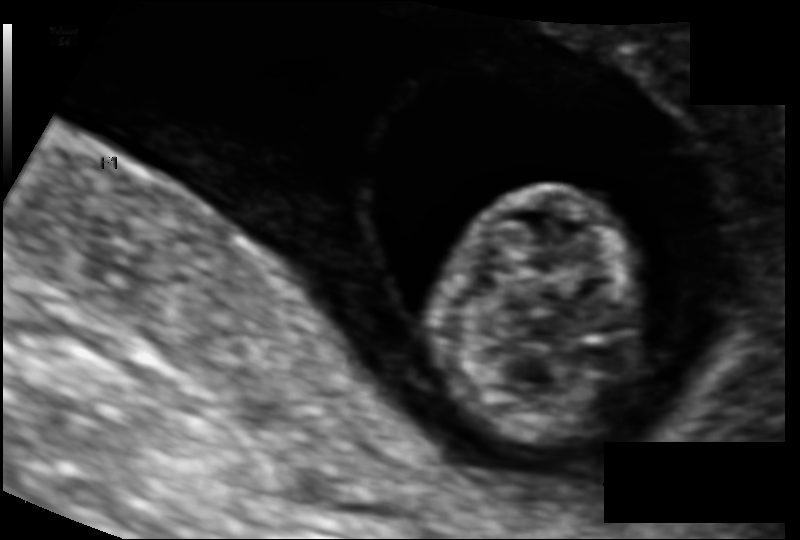
In this fetal head ultrasound, give bounding boxes for the head outline, cavum septum pellucidum (CSP), and lateral ventricle (LV), where visible. Image width: 75.4 mm.

Head: [435,185,643,444]